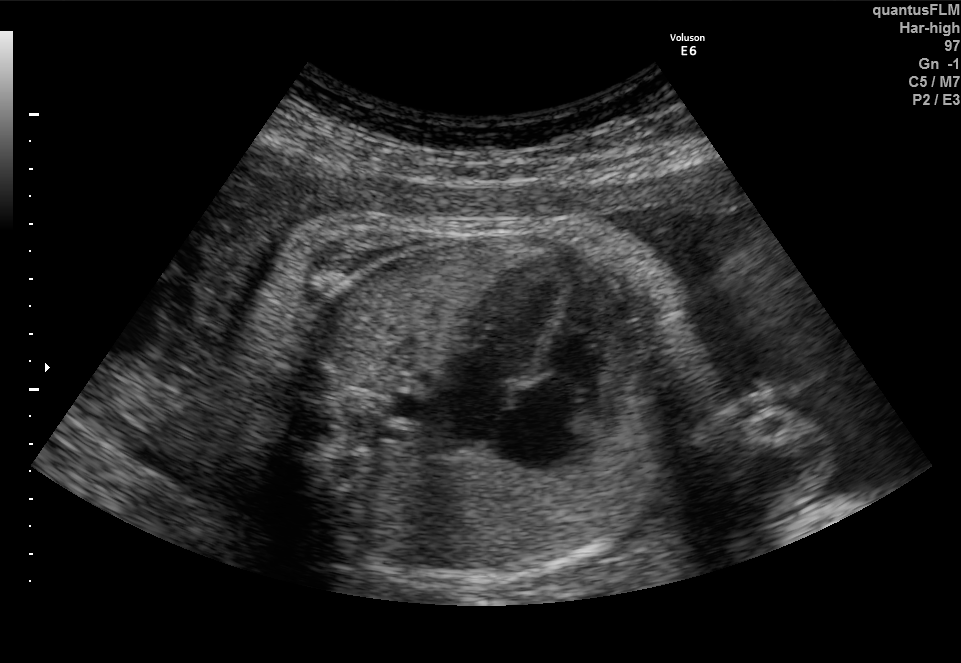
Classify this ultrasound image as one of these — fetal abdomen, fetal brain, fetal femur, fetal thorax, maternal cervix, or other. If it's fetal brain and one of the three standard brain planes (trans-thalamic, trans-cerebellum, trans-ventricular), name which.

Fetal thorax